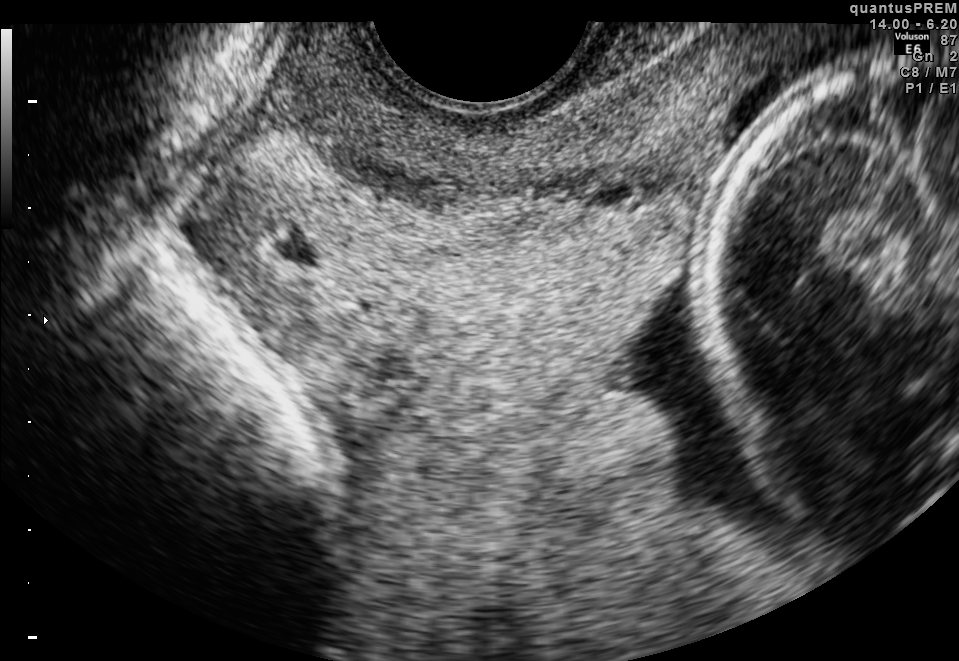
Which standard ultrasound plane is shown: fetal abdomen, fetal brain, fetal femur, fetal thorax, maternal cervix, or other? If it's fetal brain and one of the three standard brain planes (trans-thalamic, trans-cerebellum, trans-ventricular), name which.

Maternal cervix